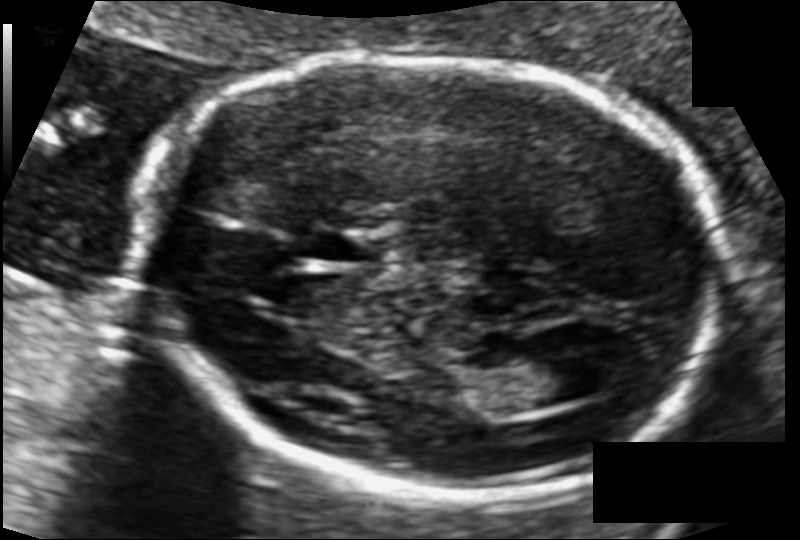
From this fetal ultrasound, estimate the head circumference (image width 81.0 mm).

Head circumference: 172.0 mm.